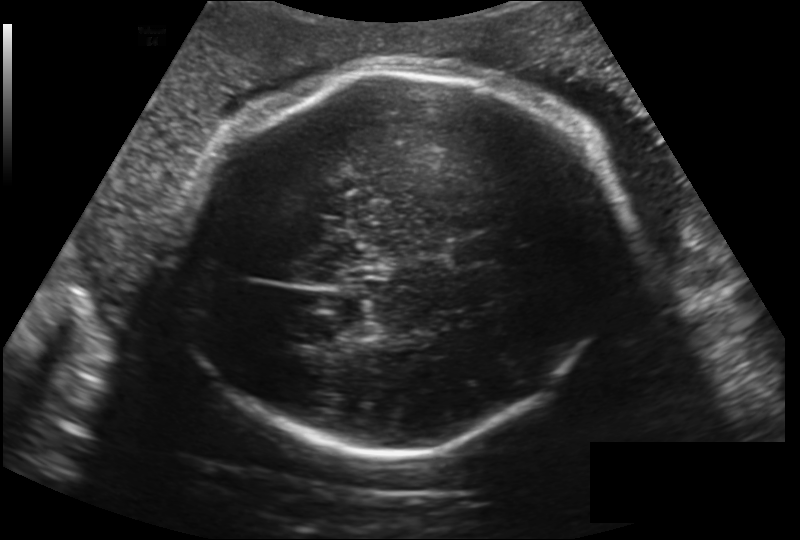
What is the fetal head circumference? Image width is 179.4 mm.

303.2 mm